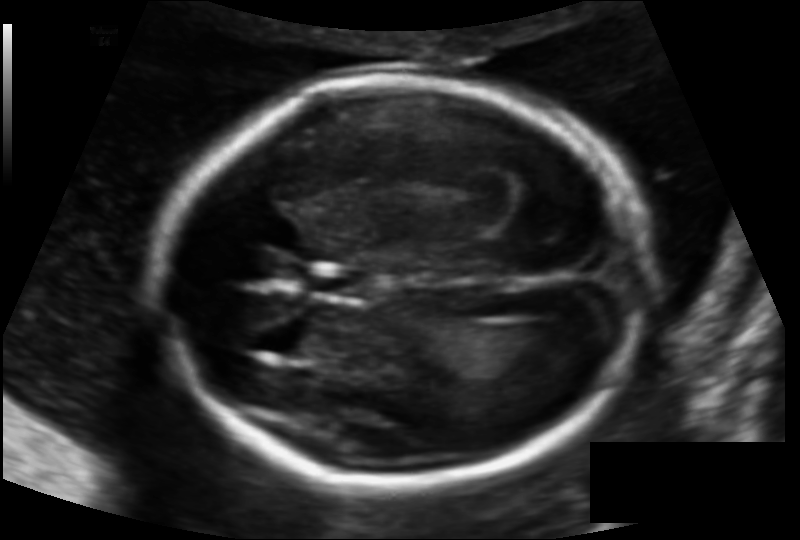
Fetal head ultrasound. Image width: 97.8 mm. Where is the cavum septum pellucidum?

CSP bounding box: [306,263,370,302]